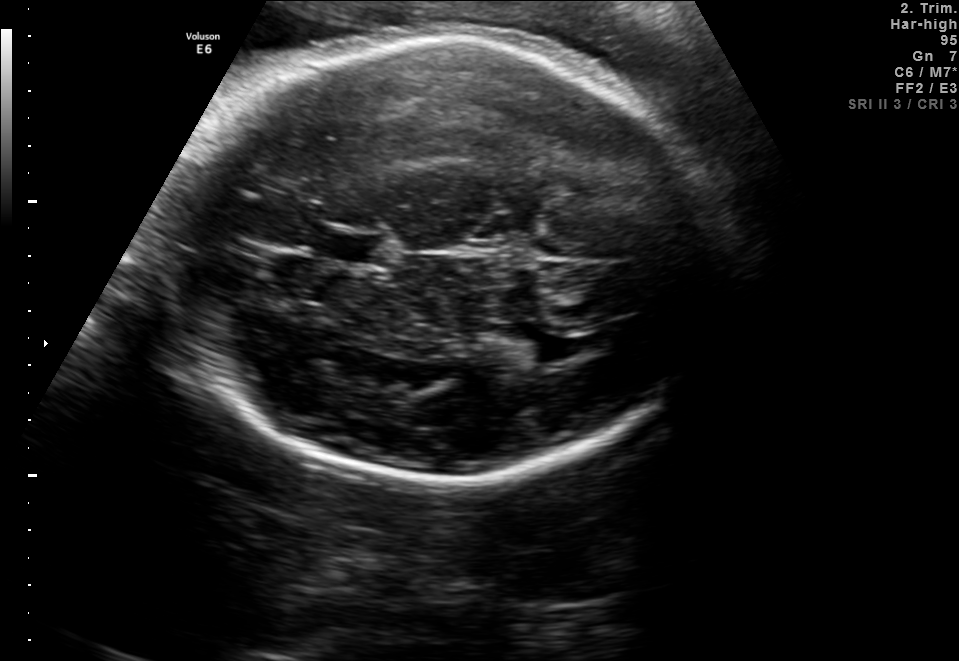
Fetal brain, trans-thalamic plane. Locate the fetal head.

Head: [171,37,728,482]